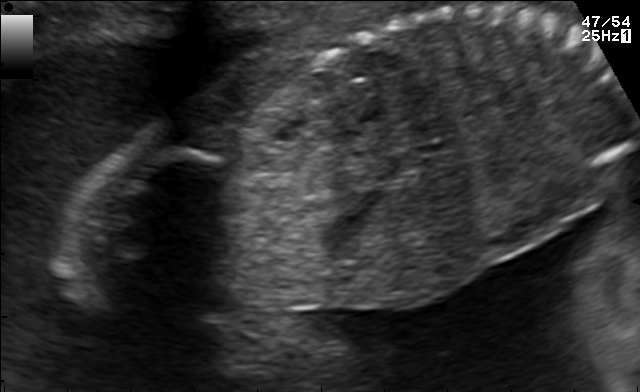
Classify this ultrasound image as one of these — fetal abdomen, fetal brain, fetal femur, fetal thorax, maternal cervix, or other. If it's fetal brain and one of the three standard brain planes (trans-thalamic, trans-cerebellum, trans-ventricular), name which.

Other